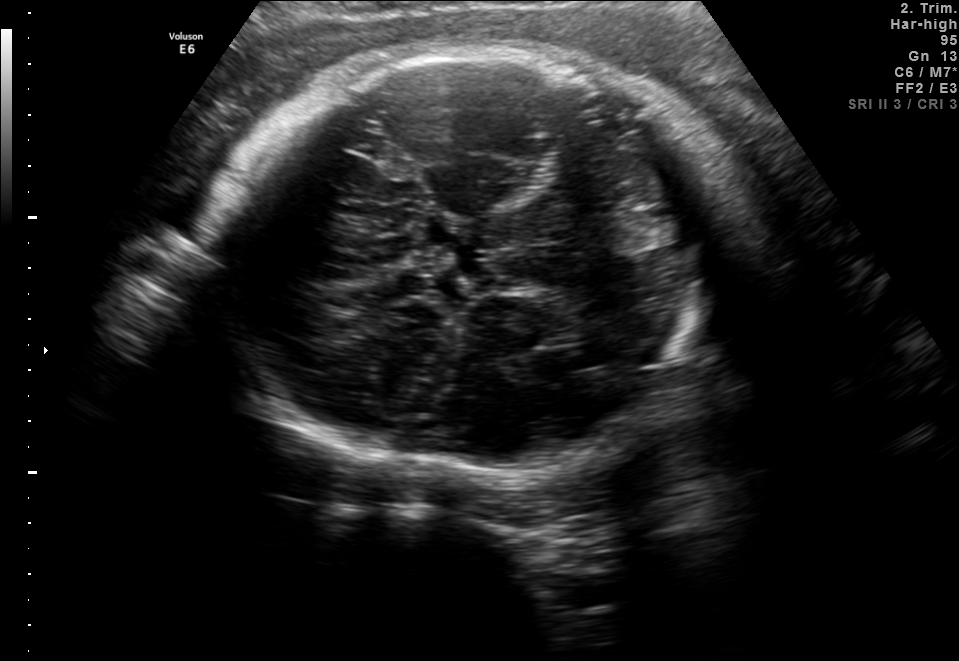
Fetal brain, trans-thalamic plane. Where is the fetal head?

Head bounding box: [204,49,747,472]